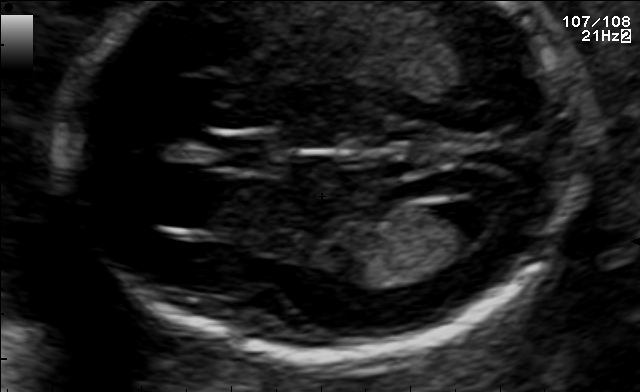
Which standard ultrasound plane is shown: fetal abdomen, fetal brain, fetal femur, fetal thorax, maternal cervix, or other? If it's fetal brain and one of the three standard brain planes (trans-thalamic, trans-cerebellum, trans-ventricular), name which.

Other